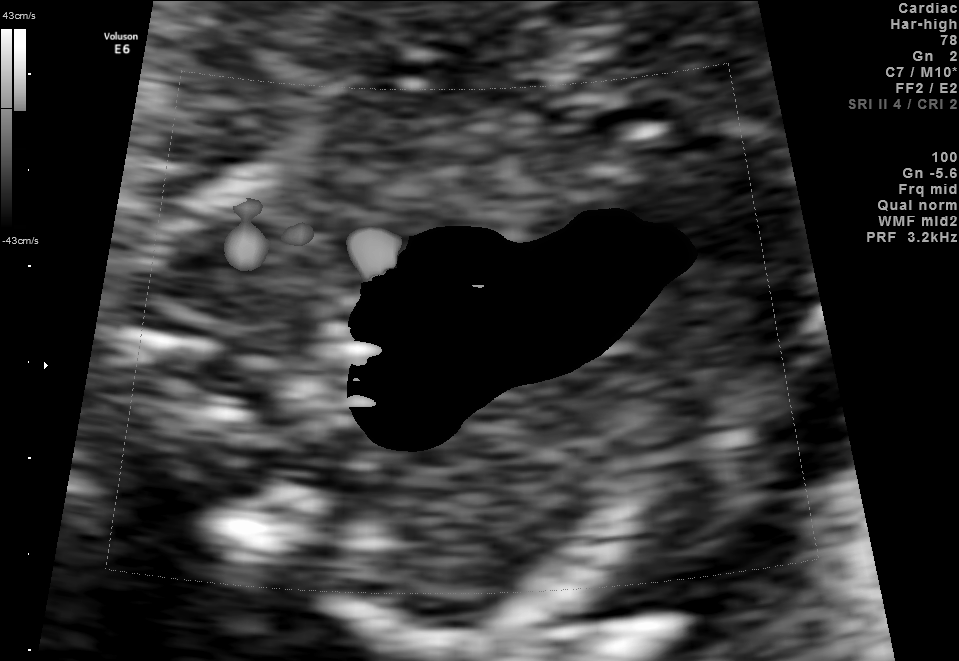
Classify this ultrasound image as one of these — fetal abdomen, fetal brain, fetal femur, fetal thorax, maternal cervix, or other. If it's fetal brain and one of the three standard brain planes (trans-thalamic, trans-cerebellum, trans-ventricular), name which.

Other